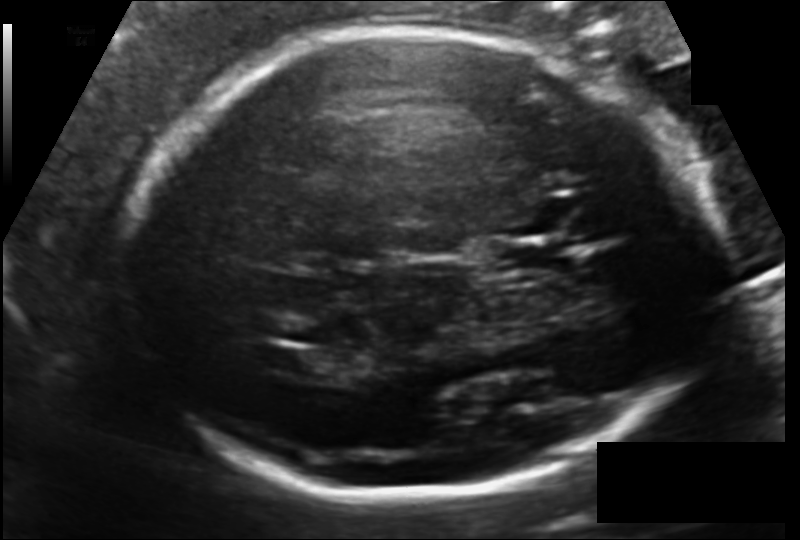
Estimate the fetal head circumference from this 2D ultrasound.

Head circumference: 224.8 mm (image width 106.4 mm).